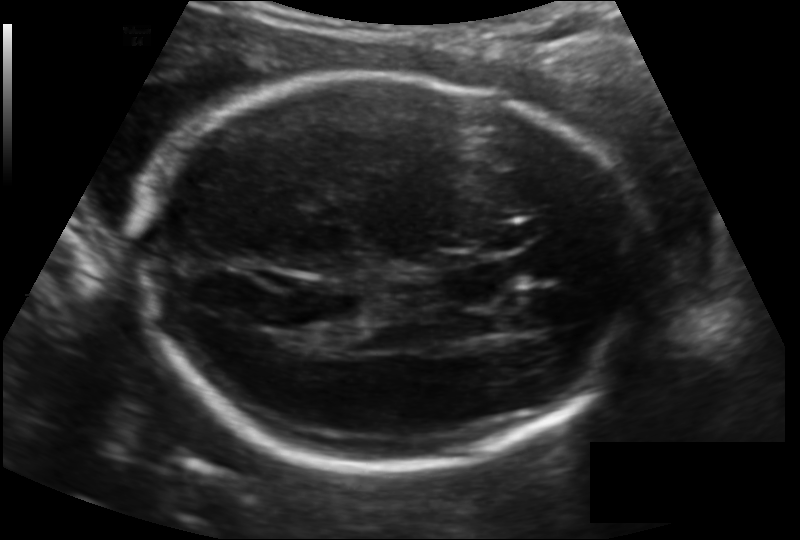
In this fetal head ultrasound, give bounding boxes for the head outline, cavum septum pellucidum (CSP), and lateral ventricle (LV), where visible. Image width: 118.2 mm.

Head: [141,76,641,469]